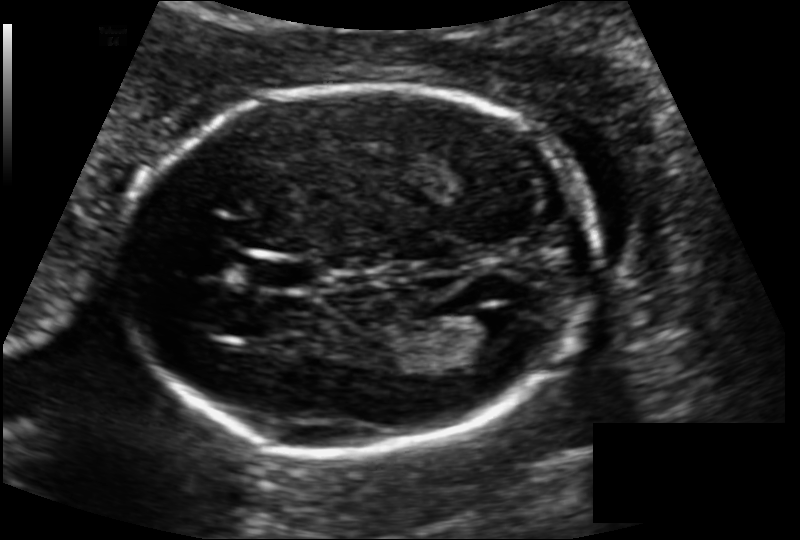
In this fetal head ultrasound, give the bounding box of the cavum septum pellucidum. Image width: 99.0 mm.

[246,253,317,295]